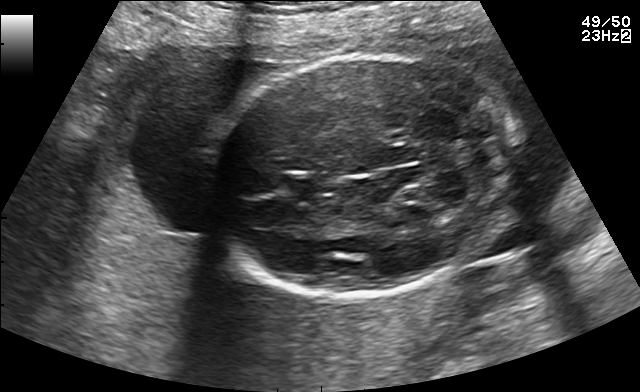
In this fetal brain, trans-cerebellum plane, give bounding boxes for the head outline, cavum septum pellucidum (CSP), and lateral ventricle (LV), where visible.

Head: [208,53,517,295]
CSP: [286,172,336,197]